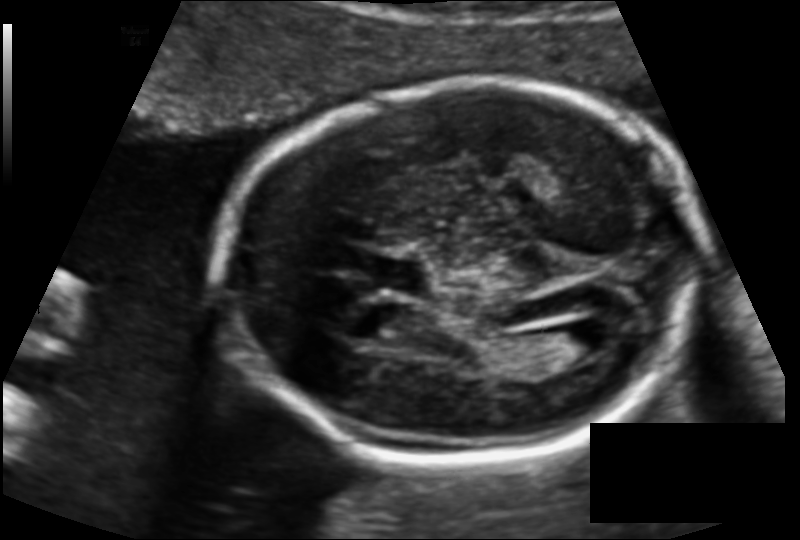
Fetal head ultrasound. Image width: 99.5 mm. Locate the lateral ventricle.

Lateral ventricle: [542,320,618,371]